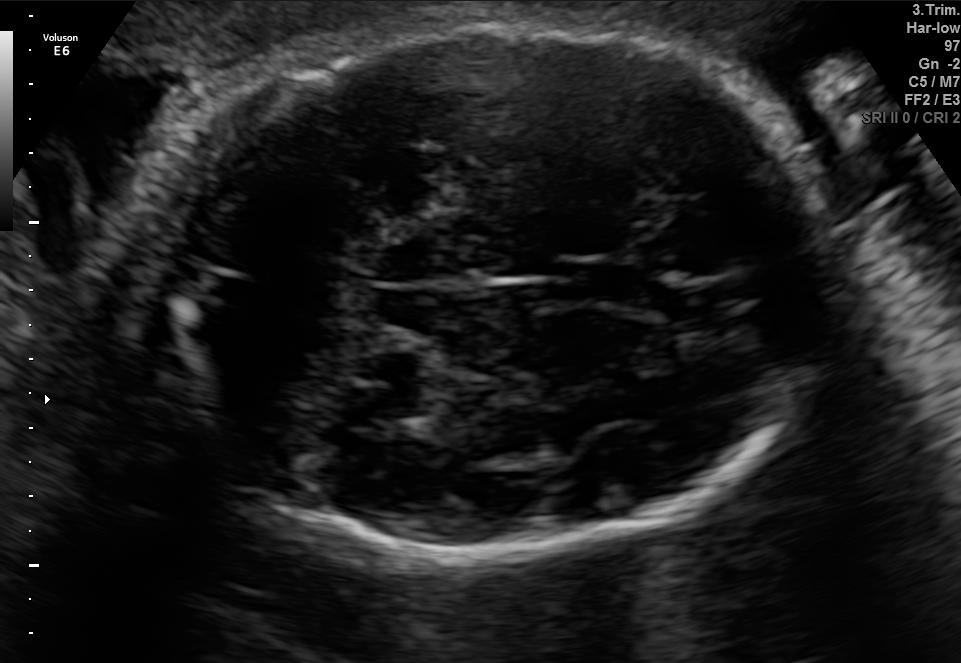
In this fetal brain, trans-cerebellum plane, give the bounding box of the cavum septum pellucidum.

[571,255,658,312]